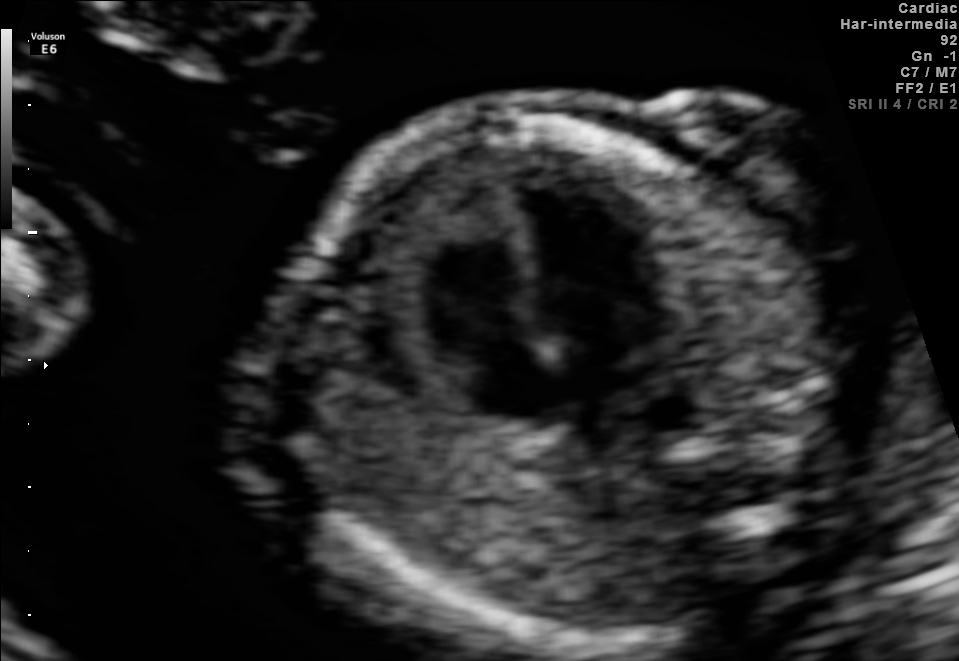
Identify the standard plane in this ultrasound image: fetal abdomen, fetal brain, fetal femur, fetal thorax, maternal cervix, or other. If it's fetal brain and one of the three standard brain planes (trans-thalamic, trans-cerebellum, trans-ventricular), name which.

Fetal thorax